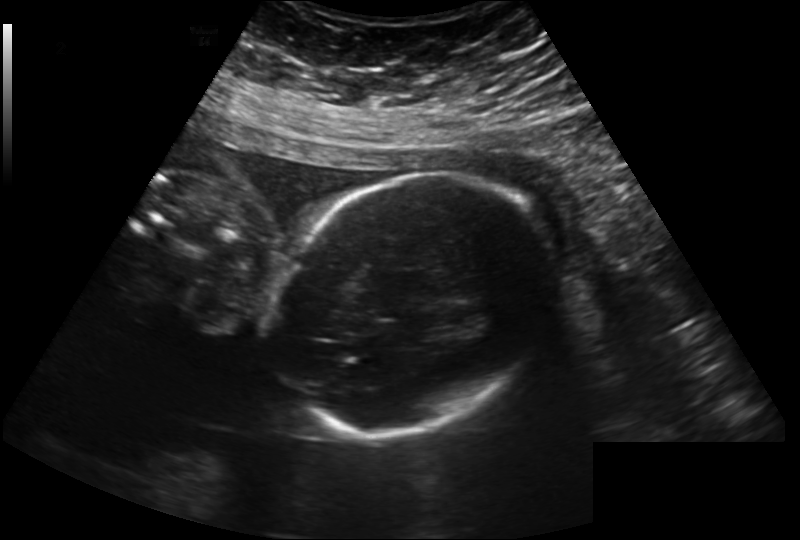
Measure the fetal head circumference shown in this ultrasound image. Image width: 177.4 mm.

Head circumference: 193.0 mm.